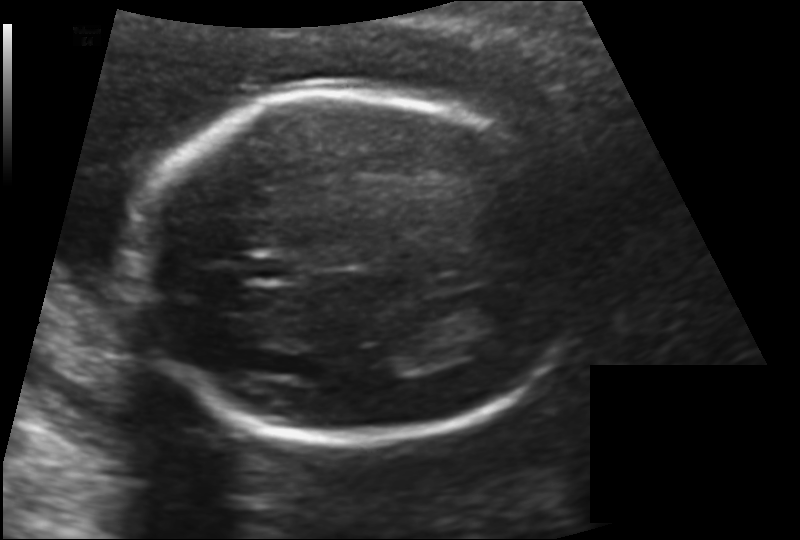
Estimate the fetal head circumference from this 2D ultrasound. Image width: 113.8 mm.

Head circumference: 185.1 mm.